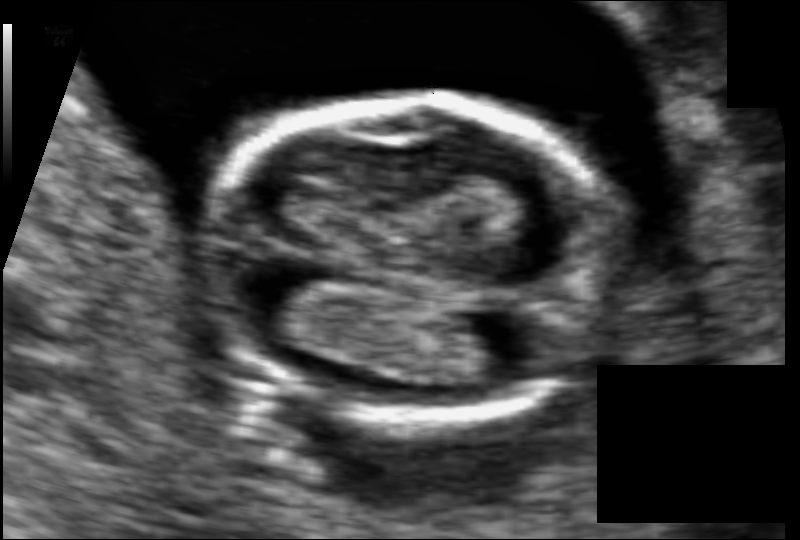
From this fetal ultrasound, estimate the head circumference (image width 59.9 mm).

Head circumference: 88.8 mm.